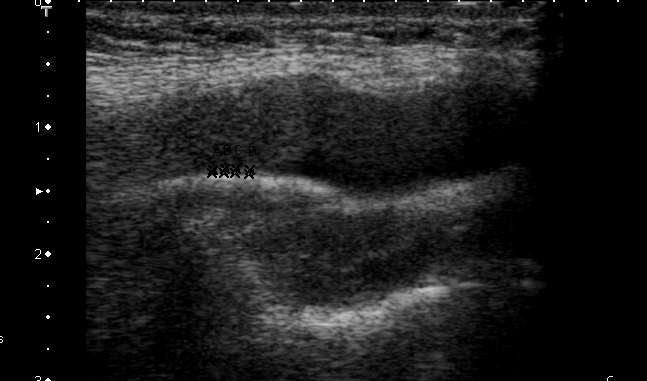
Classify this ultrasound image as one of these — fetal abdomen, fetal brain, fetal femur, fetal thorax, maternal cervix, or other. If it's fetal brain and one of the three standard brain planes (trans-thalamic, trans-cerebellum, trans-ventricular), name which.

Other